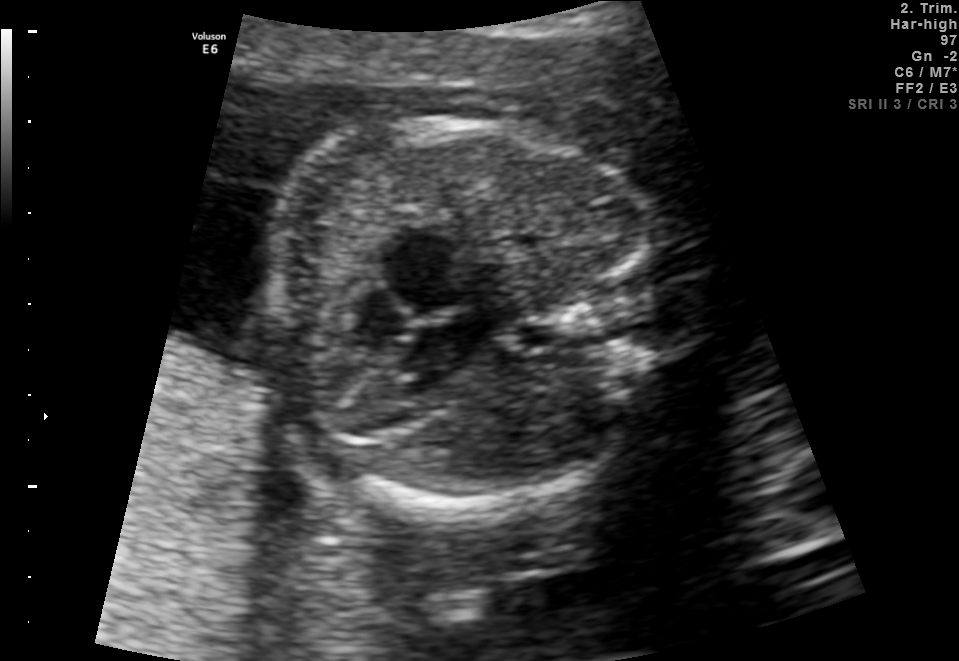
Classify this ultrasound image as one of these — fetal abdomen, fetal brain, fetal femur, fetal thorax, maternal cervix, or other. If it's fetal brain and one of the three standard brain planes (trans-thalamic, trans-cerebellum, trans-ventricular), name which.

Fetal thorax